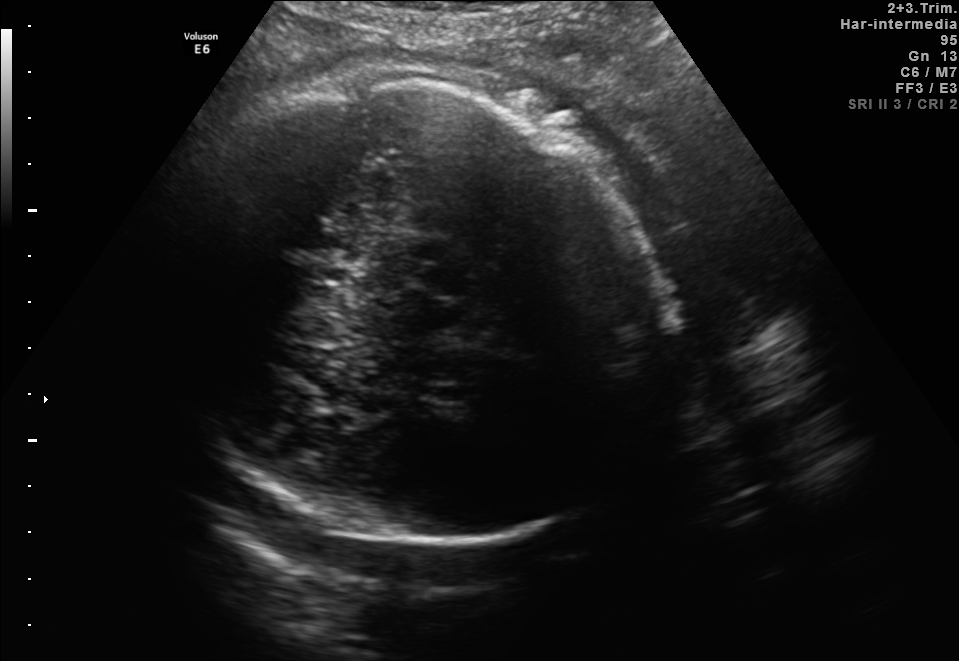
Fetal brain, trans-thalamic plane. Locate the fetal head.

Head: [140,83,677,542]